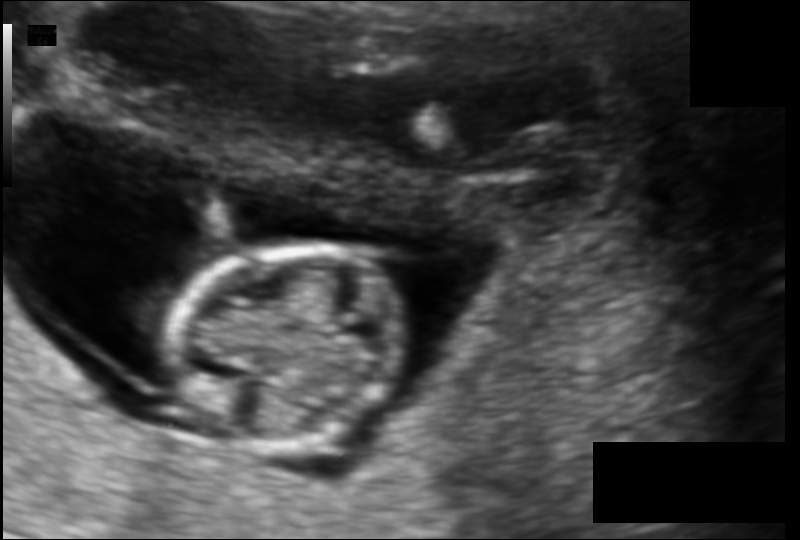
Estimate the fetal head circumference from this 2D ultrasound. Image width: 83.9 mm.

Head circumference: 75.8 mm.